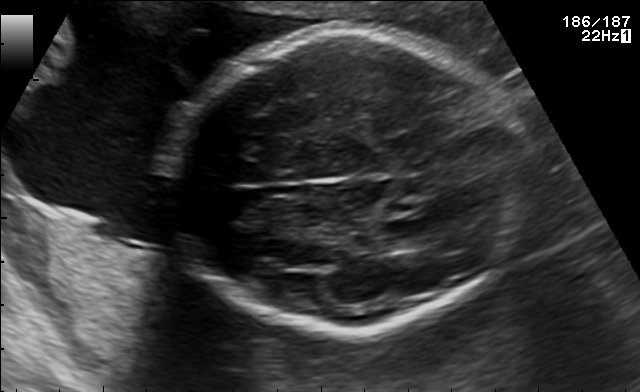
In this fetal brain, trans-thalamic plane, give bounding boxes for the head outline, cavum septum pellucidum (CSP), and lateral ventricle (LV), where visible.

Head: [166,30,525,331]